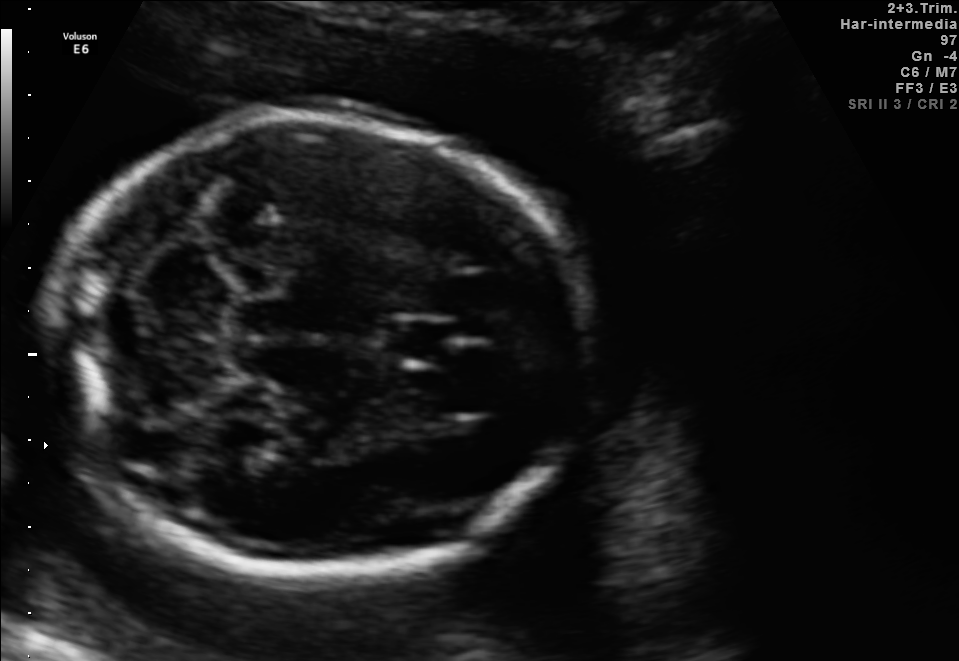
This is a 2D ultrasound frame. Does it show fetal abdomen, fetal brain, fetal femur, fetal thorax, maternal cervix, or other? If it's fetal brain and one of the three standard brain planes (trans-thalamic, trans-cerebellum, trans-ventricular), name which.

Fetal brain (trans-cerebellum plane)